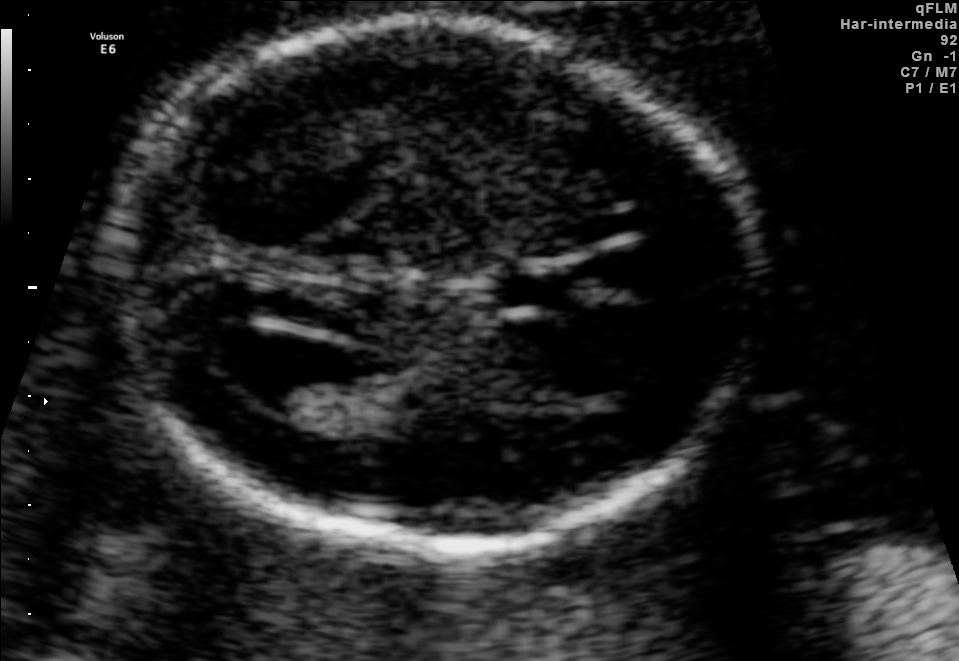
Fetal brain, trans-ventricular plane. Give [x1,y1,x2,y2] bounding boxes for each visible structure among: fetal head, CSP, LV.

Head: [91,9,778,566]
CSP: [482,272,588,312]
Lateral ventricle: [203,313,342,422]